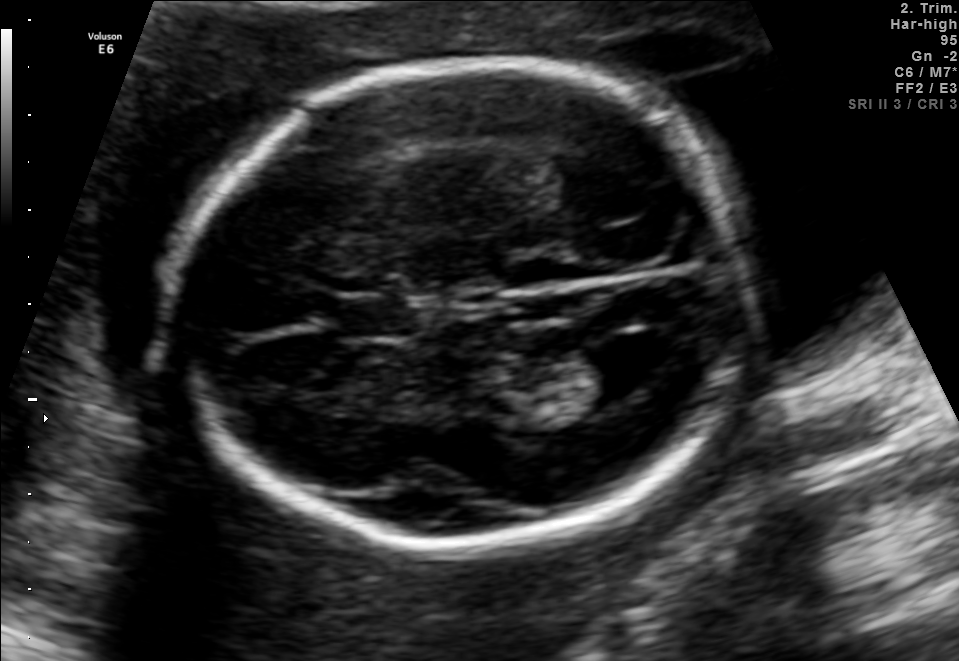
Fetal brain, trans-ventricular plane. Where is the fetal head?

Head bounding box: [160,57,761,562]